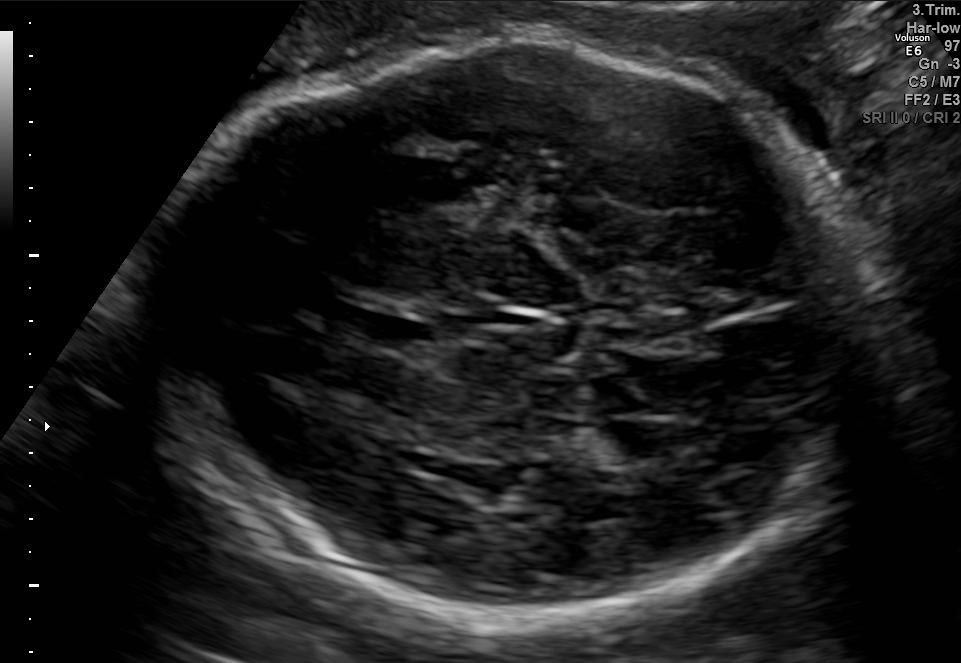
Identify the standard plane in this ultrasound image: fetal abdomen, fetal brain, fetal femur, fetal thorax, maternal cervix, or other. If it's fetal brain and one of the three standard brain planes (trans-thalamic, trans-cerebellum, trans-ventricular), name which.

Fetal brain (trans-ventricular plane)